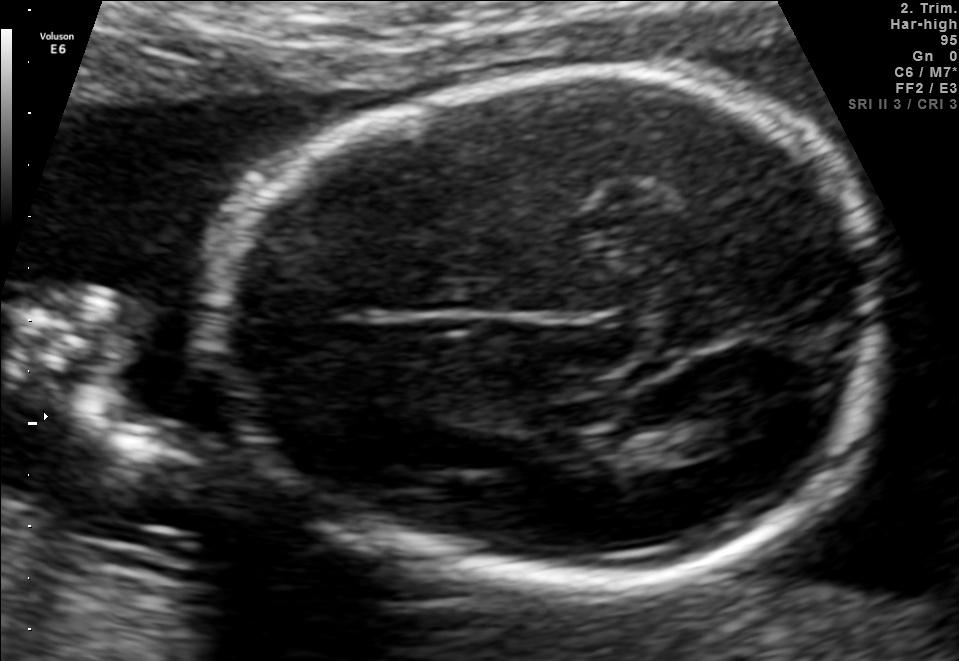
In this fetal brain, trans-thalamic plane, give bounding boxes for the head outline, cavum septum pellucidum (CSP), and lateral ventricle (LV), where visible.

Head: [215,73,890,588]
Lateral ventricle: [660,394,766,466]